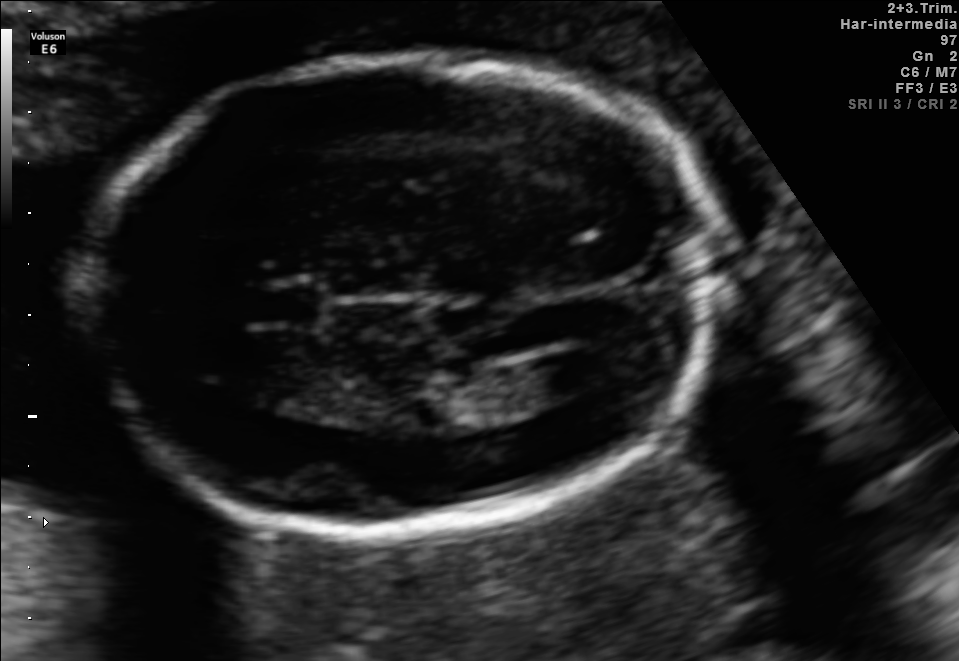
Fetal brain, trans-ventricular plane. Give [x1,y1,x2,y2] bounding boxes for each visible structure among: fetal head, CSP, LV.

Head: [67,49,742,548]
CSP: [249,288,318,322]
Lateral ventricle: [534,341,619,402]